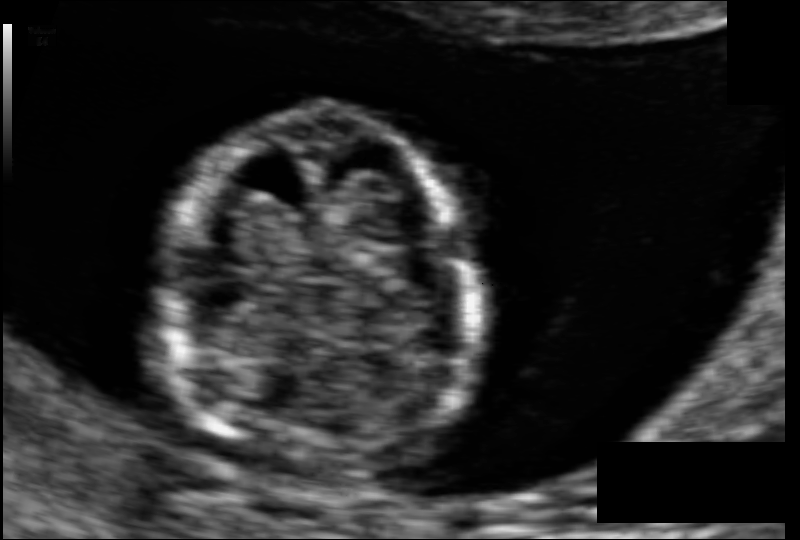
Fetal head ultrasound. Image width: 54.8 mm. Locate the fetal head.

Head: [166,113,481,484]